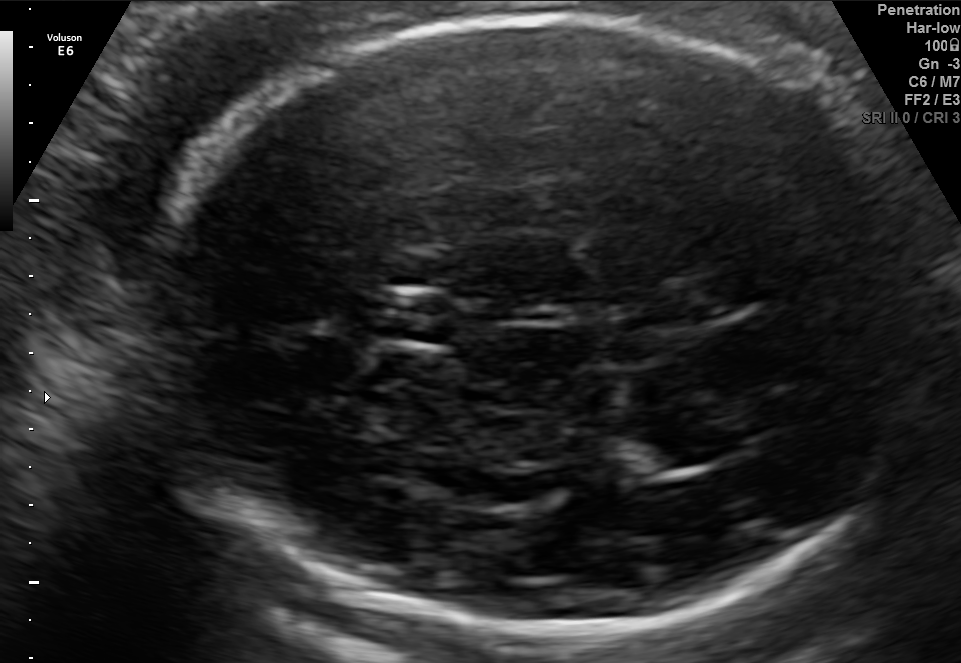
In this fetal brain, trans-thalamic plane, give the bounding box of the lateral ventricle.

[612,418,731,482]